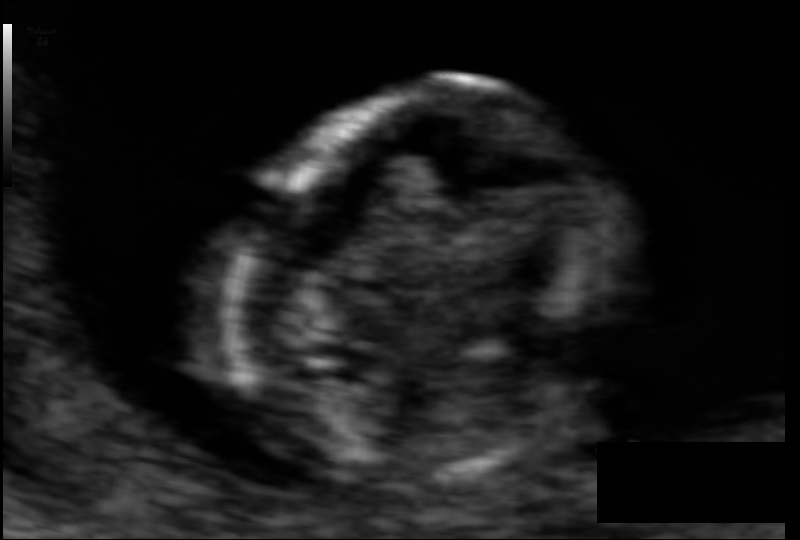
Estimate the fetal head circumference from this 2D ultrasound. Image width: 44.4 mm.

Head circumference: 69.9 mm.